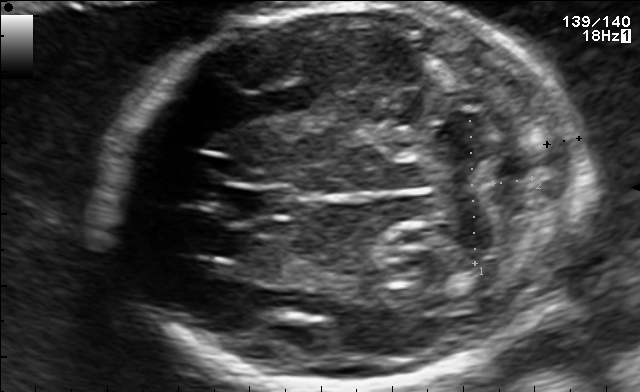
This is a 2D ultrasound frame. Does it show fetal abdomen, fetal brain, fetal femur, fetal thorax, maternal cervix, or other? If it's fetal brain and one of the three standard brain planes (trans-thalamic, trans-cerebellum, trans-ventricular), name which.

Other